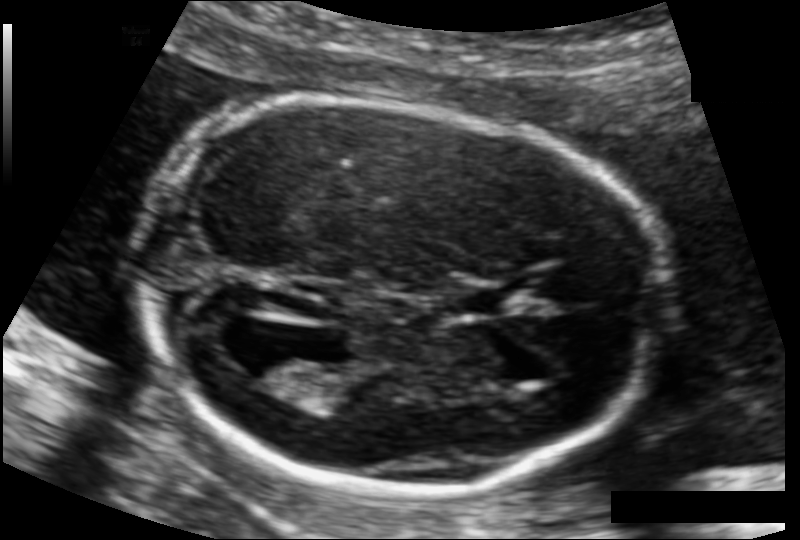
In this fetal head ultrasound, give the bounding box of the cavum septum pellucidum. Image width: 85.7 mm.

[455,287,512,313]